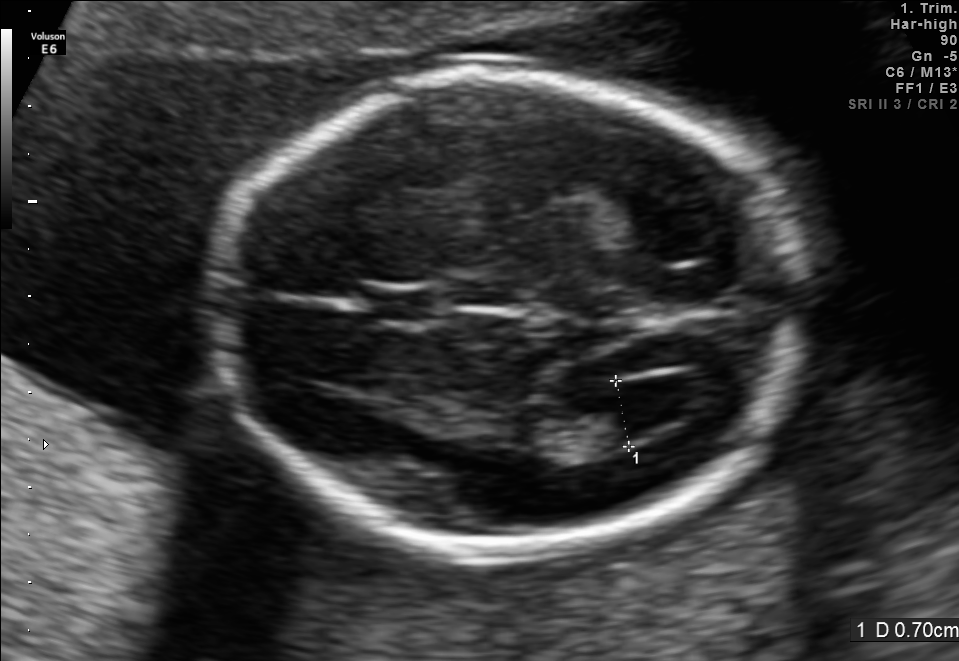
In this fetal brain, trans-ventricular plane, give the bounding box of the lateral ventricle.

[597,371,701,440]